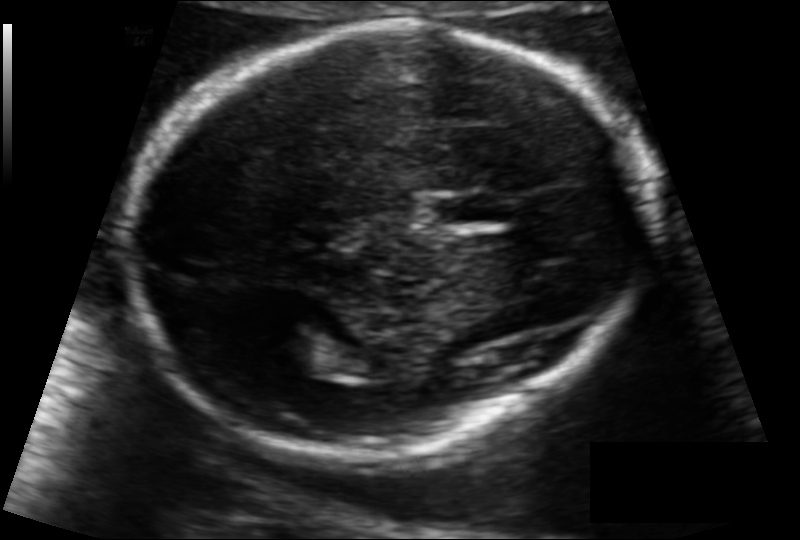
From this fetal ultrasound, estimate the head circumference (image width 88.7 mm).

Head circumference: 172.6 mm.